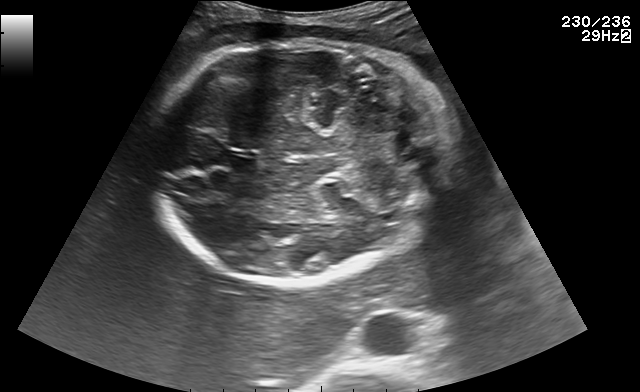
Fetal brain, trans-cerebellum plane. Give [x1,y1,x2,y2] bounding boxes for each visible structure among: fetal head, CSP, LV.

Head: [150,39,444,284]
CSP: [222,153,258,174]